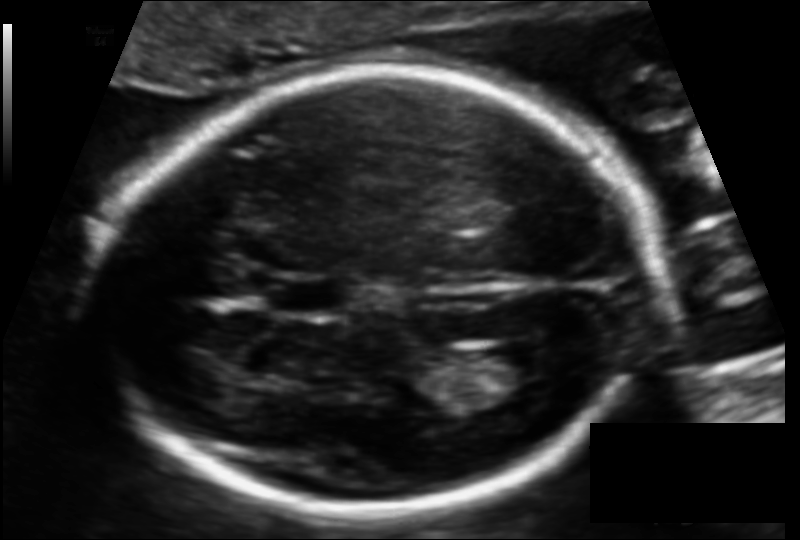
Fetal head ultrasound. Image width: 89.8 mm. Where is the lateral ventricle?

Lateral ventricle bounding box: [477,331,560,394]